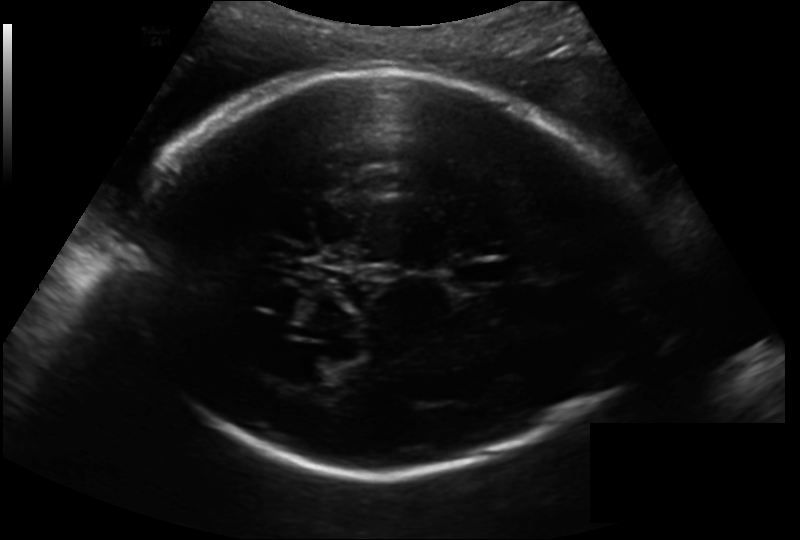
Fetal head ultrasound. Image width: 154.5 mm. Locate the fetal head and, if visible, the cavum septum pellucidum (CSP) and lateral ventricle (LV). Give bounding boxes as [x1,y1,x2,y2].

Head: [128,71,640,474]
CSP: [447,256,510,291]
Lateral ventricle: [284,355,340,385]